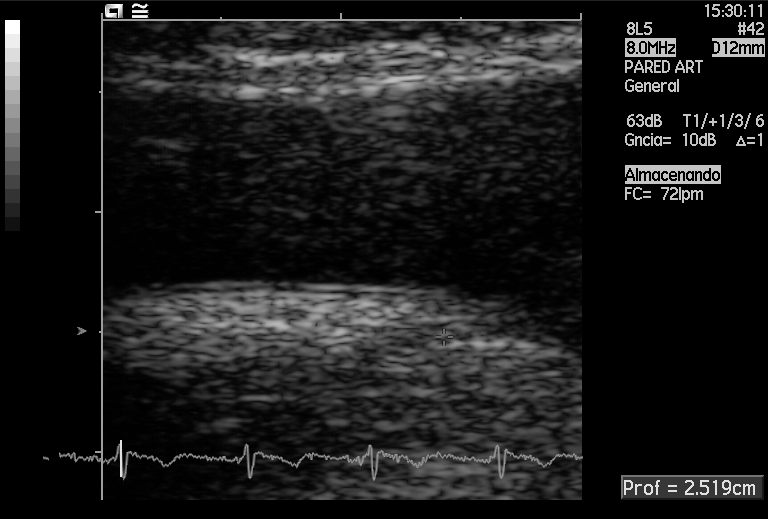
This is a 2D ultrasound frame. Does it show fetal abdomen, fetal brain, fetal femur, fetal thorax, maternal cervix, or other? If it's fetal brain and one of the three standard brain planes (trans-thalamic, trans-cerebellum, trans-ventricular), name which.

Other